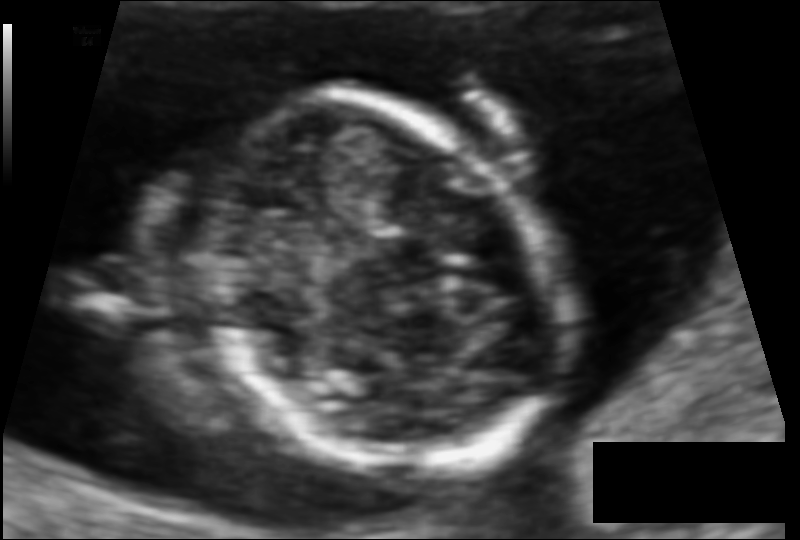
Measure the fetal head circumference shown in this ultrasound image. Image width: 68.0 mm.

Head circumference: 98.9 mm.